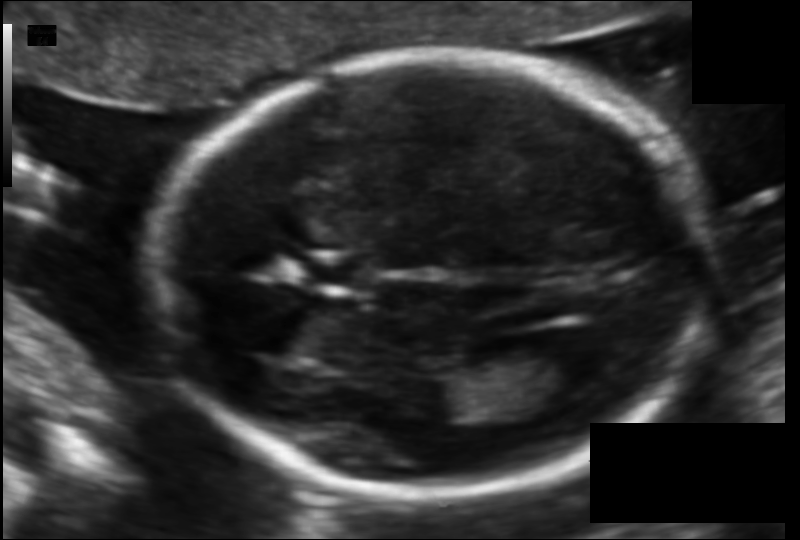
Fetal head ultrasound. Image width: 83.8 mm. Where is the lateral ventricle?

Lateral ventricle bounding box: [517,324,614,407]